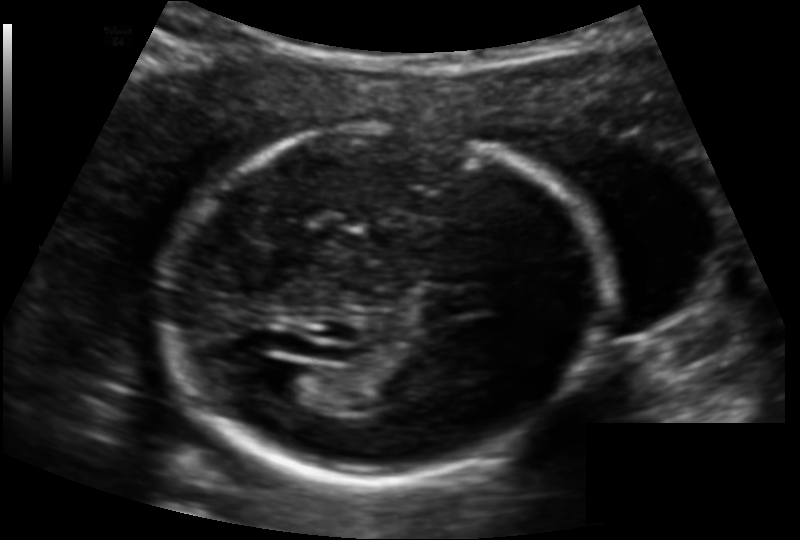
In this fetal head ultrasound, give bounding boxes for the head outline, cavum septum pellucidum (CSP), and lateral ventricle (LV), where visible. Image width: 105.9 mm.

Head: [154,127,607,480]
Lateral ventricle: [266,358,330,411]